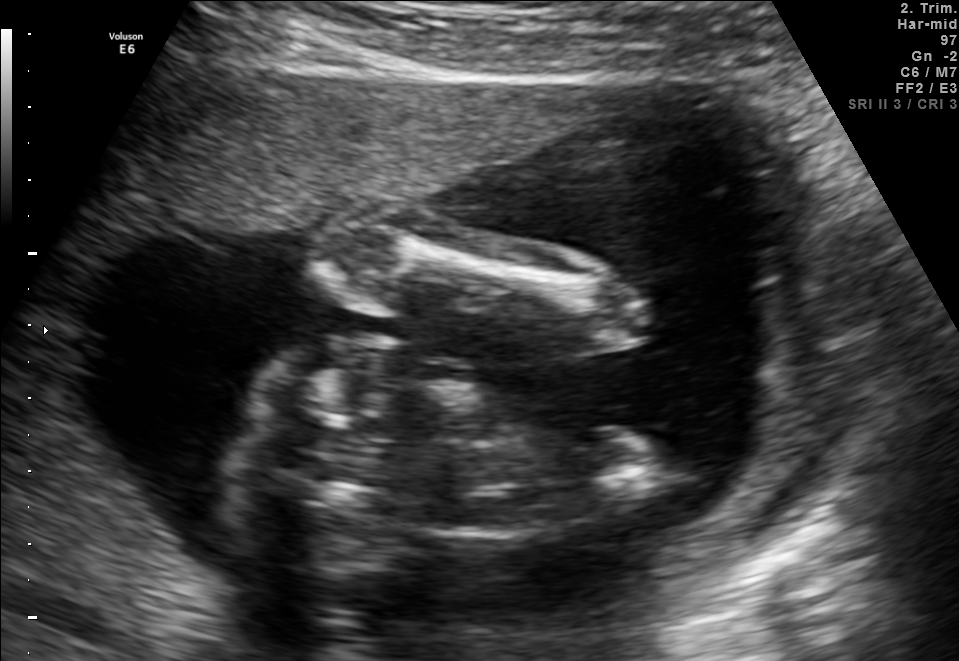
Identify the standard plane in this ultrasound image: fetal abdomen, fetal brain, fetal femur, fetal thorax, maternal cervix, or other. If it's fetal brain and one of the three standard brain planes (trans-thalamic, trans-cerebellum, trans-ventricular), name which.

Other